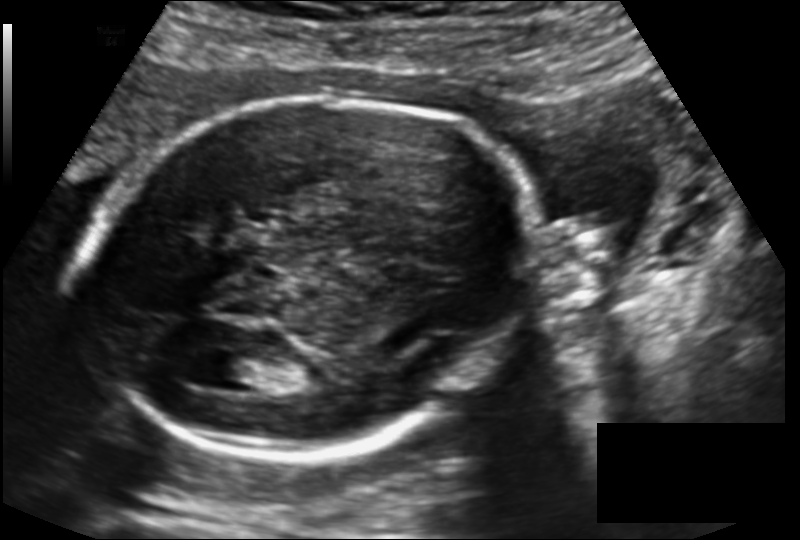
Measure the fetal head circumference shown in this ultrasound image. Image width: 114.3 mm.

Head circumference: 192.6 mm.